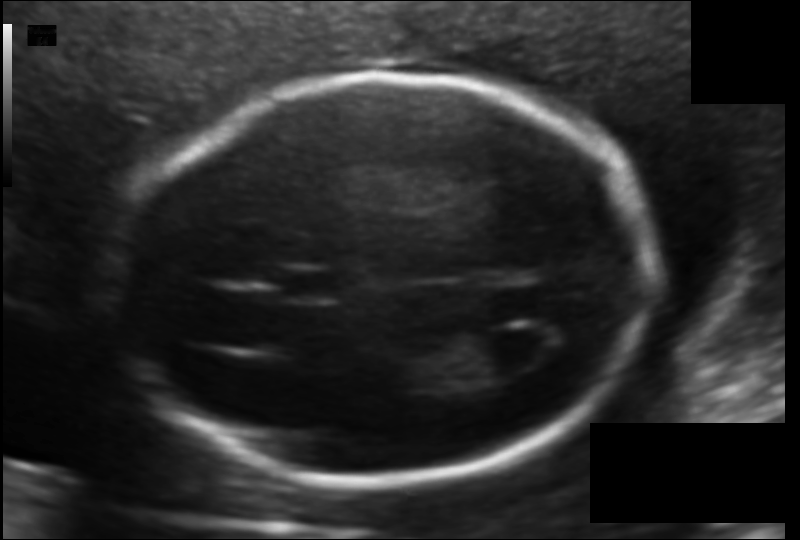
In this fetal head ultrasound, give the bounding box of the cavum septum pellucidum. Image width: 93.0 mm.

[270,269,342,300]